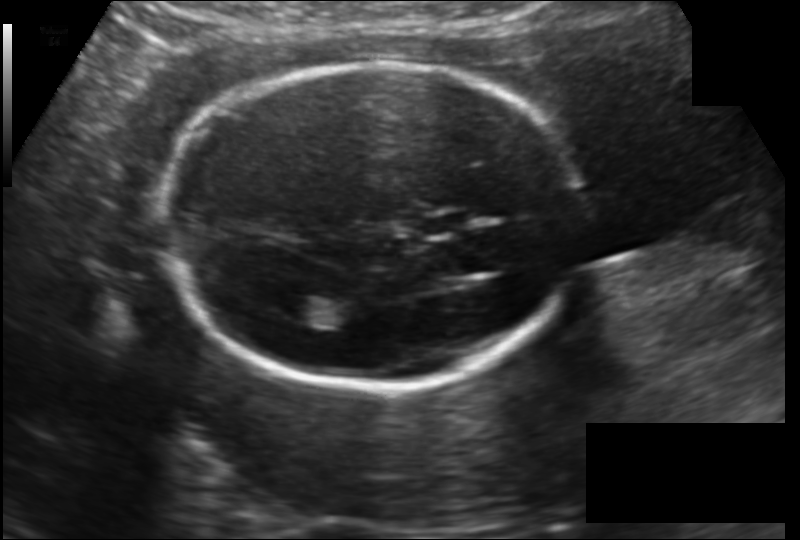
Fetal head ultrasound. Image width: 118.1 mm. Where is the lateral ventricle?

Lateral ventricle bounding box: [276,293,323,326]